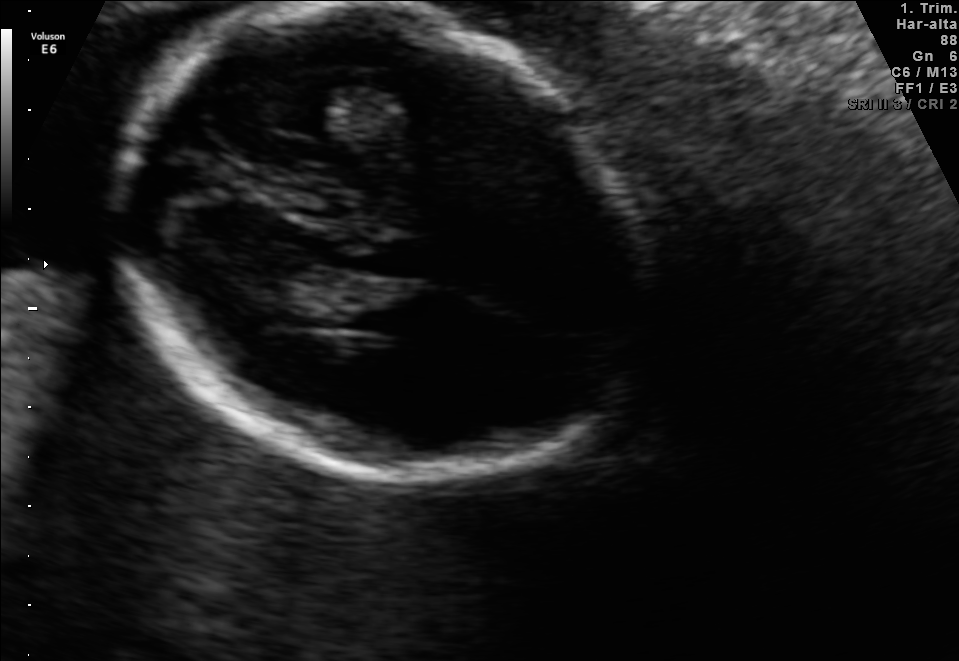
Identify the standard plane in this ultrasound image: fetal abdomen, fetal brain, fetal femur, fetal thorax, maternal cervix, or other. If it's fetal brain and one of the three standard brain planes (trans-thalamic, trans-cerebellum, trans-ventricular), name which.

Fetal brain